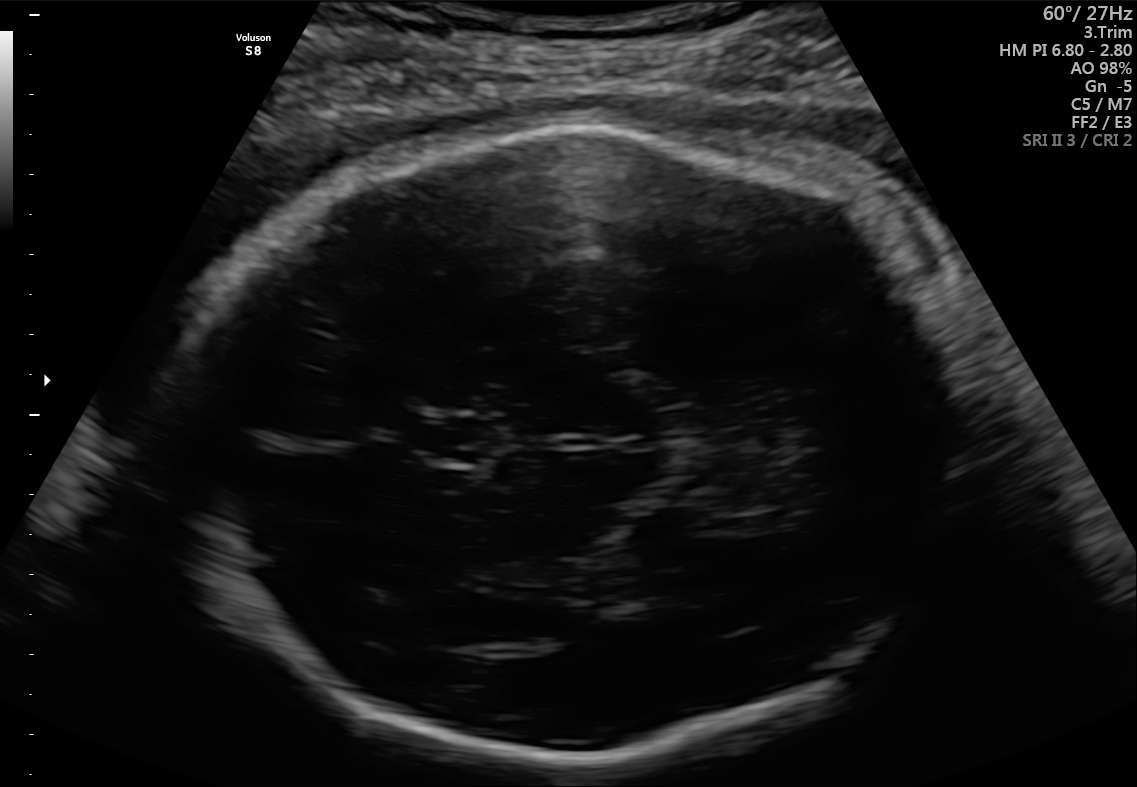
In this fetal brain, trans-thalamic plane, give the bounding box of the fetal head.

[166,130,992,764]